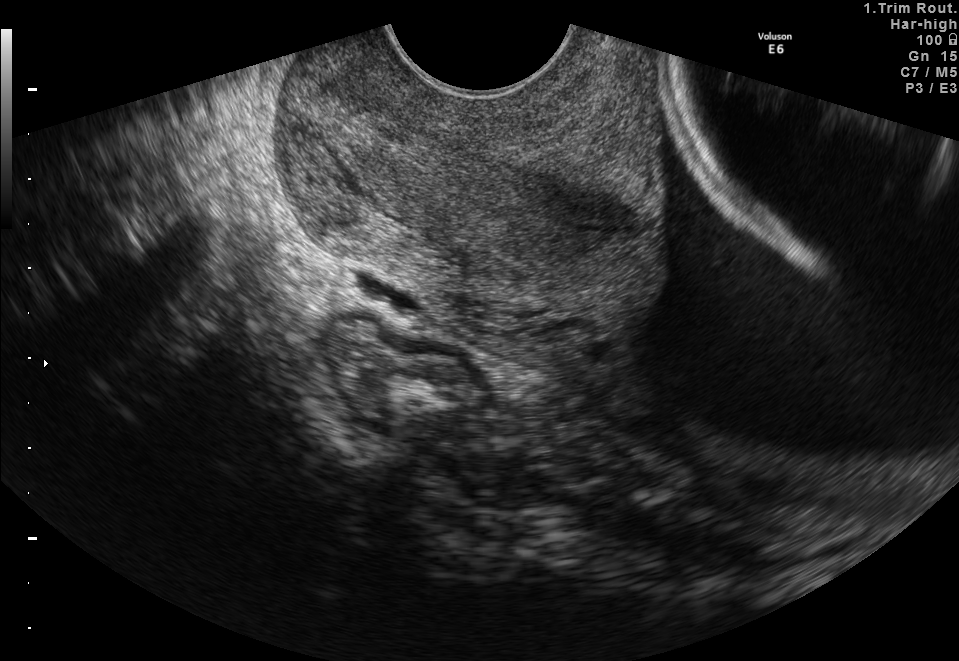
Identify the standard plane in this ultrasound image: fetal abdomen, fetal brain, fetal femur, fetal thorax, maternal cervix, or other. If it's fetal brain and one of the three standard brain planes (trans-thalamic, trans-cerebellum, trans-ventricular), name which.

Maternal cervix